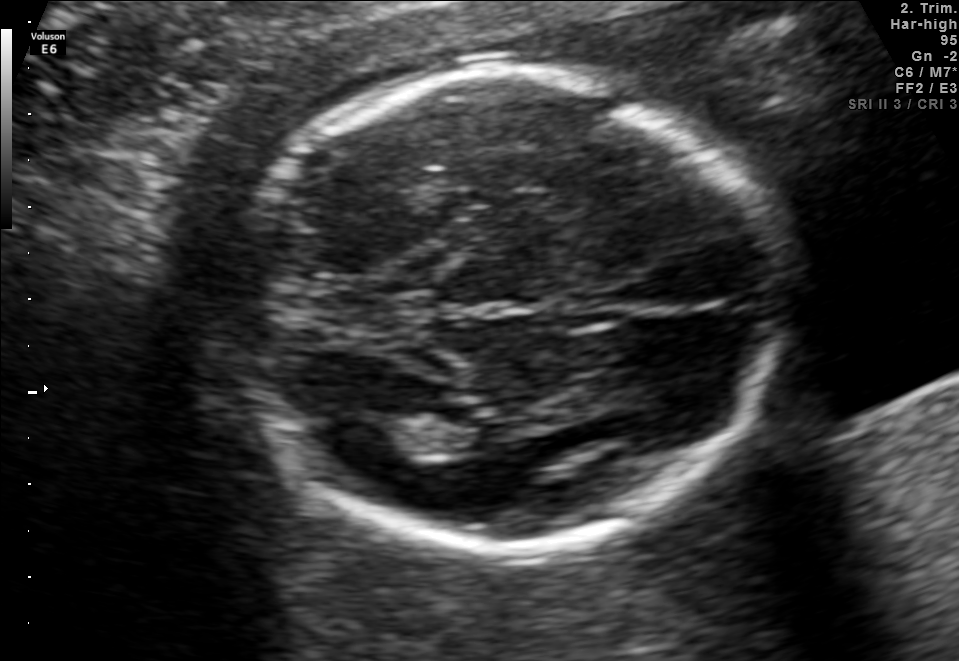
Fetal brain, trans-thalamic plane. Locate the fetal head.

Head: [228,70,779,541]